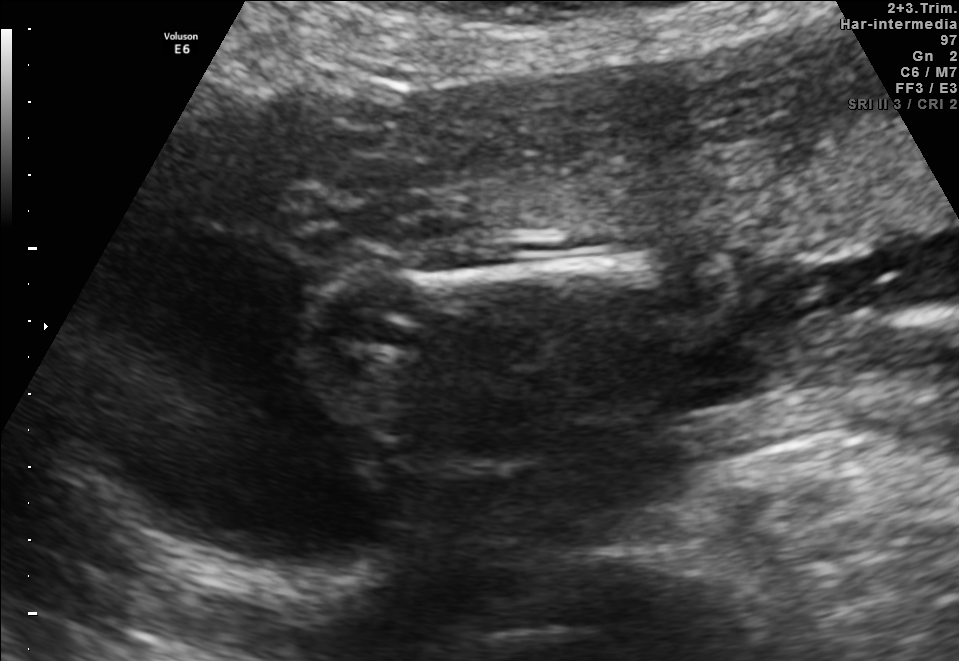
This is a 2D ultrasound frame. Does it show fetal abdomen, fetal brain, fetal femur, fetal thorax, maternal cervix, or other? If it's fetal brain and one of the three standard brain planes (trans-thalamic, trans-cerebellum, trans-ventricular), name which.

Fetal femur